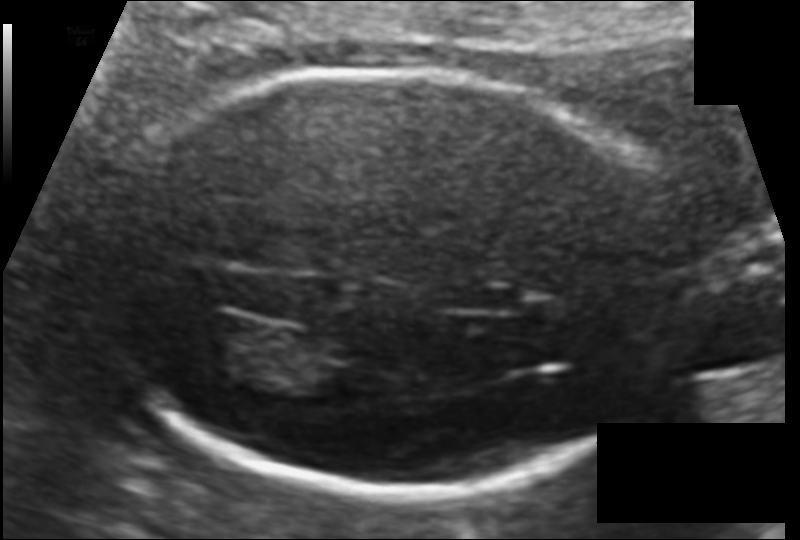
Fetal head ultrasound. Image width: 82.9 mm. Where is the fetal head?

Head bounding box: [103,73,687,490]